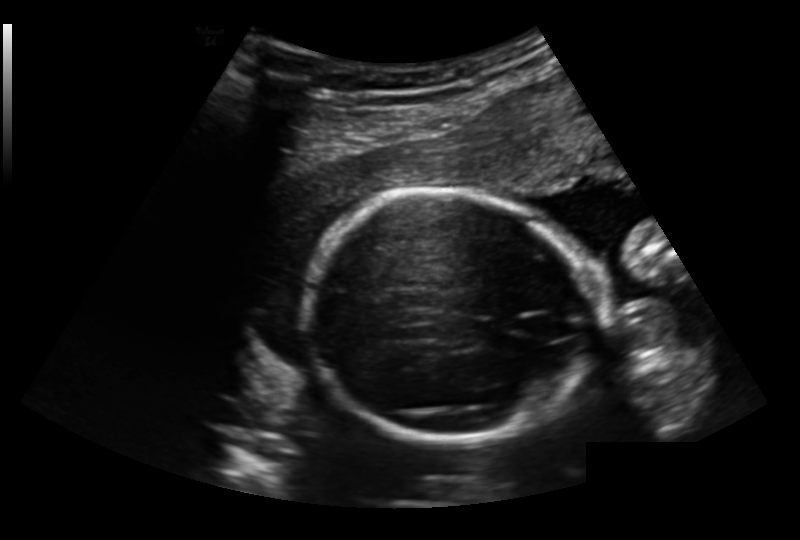
Measure the fetal head circumference shown in this ultrasound image. Image width: 152.5 mm.

Head circumference: 169.4 mm.